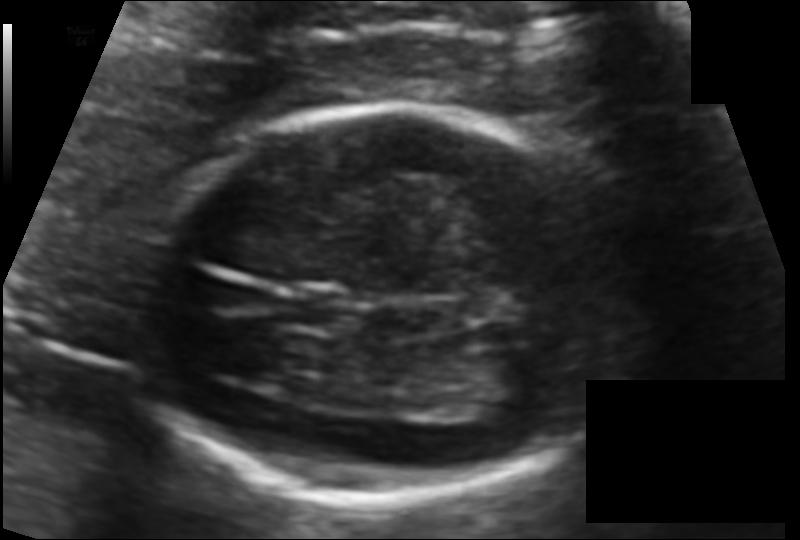
Estimate the fetal head circumference from this 2D ultrasound. Image width: 80.0 mm.

Head circumference: 145.2 mm.